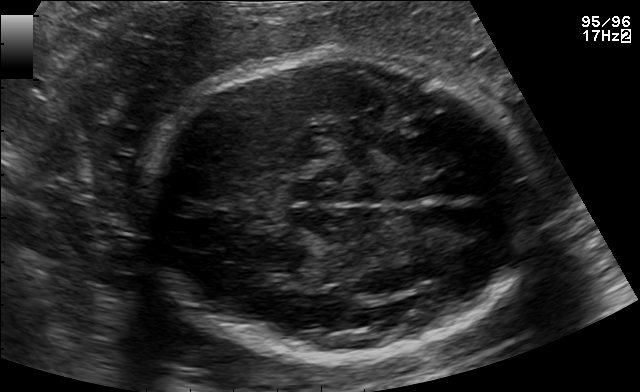
Identify the standard plane in this ultrasound image: fetal abdomen, fetal brain, fetal femur, fetal thorax, maternal cervix, or other. If it's fetal brain and one of the three standard brain planes (trans-thalamic, trans-cerebellum, trans-ventricular), name which.

Fetal brain (trans-thalamic plane)